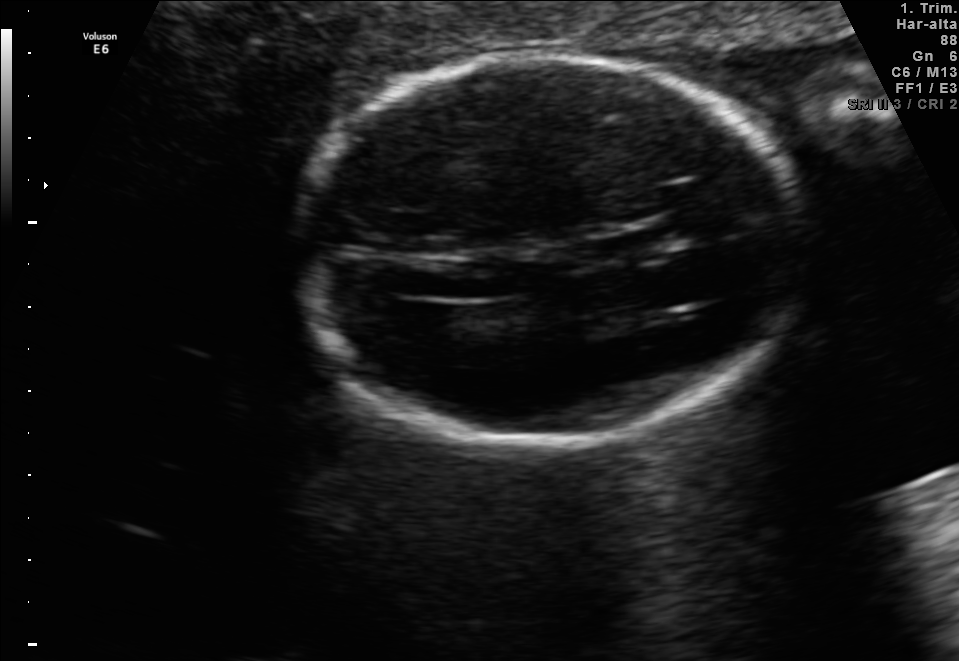
Fetal brain, trans-thalamic plane. Locate the fetal head.

Head: [297,58,804,443]